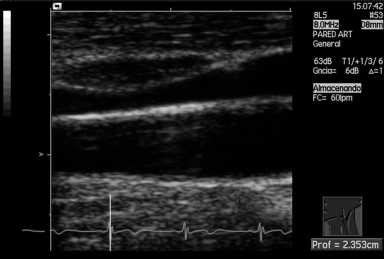
This is a 2D ultrasound frame. Does it show fetal abdomen, fetal brain, fetal femur, fetal thorax, maternal cervix, or other? If it's fetal brain and one of the three standard brain planes (trans-thalamic, trans-cerebellum, trans-ventricular), name which.

Other